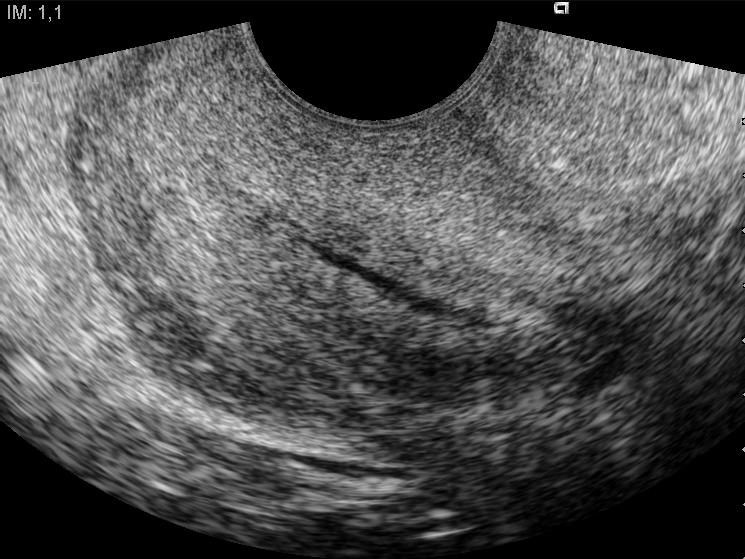
Classify this ultrasound image as one of these — fetal abdomen, fetal brain, fetal femur, fetal thorax, maternal cervix, or other. If it's fetal brain and one of the three standard brain planes (trans-thalamic, trans-cerebellum, trans-ventricular), name which.

Maternal cervix